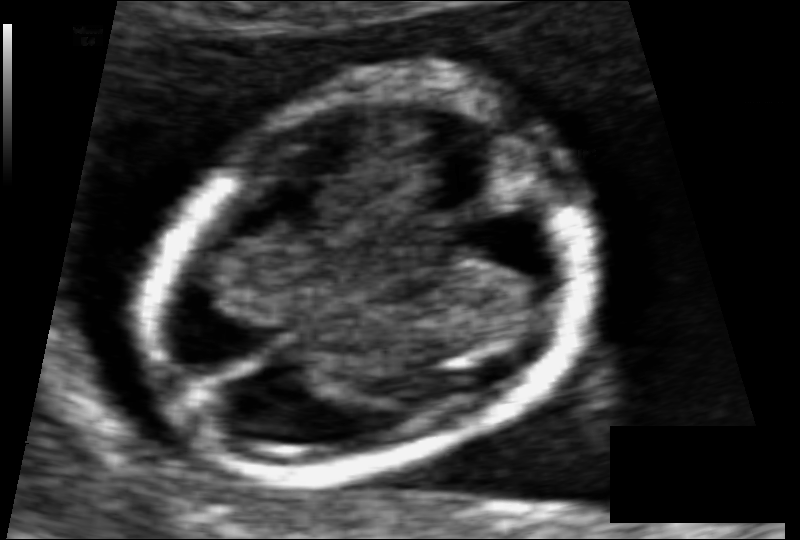
Fetal head ultrasound. Image width: 49.2 mm. Locate the fetal head.

Head: [143,87,586,477]